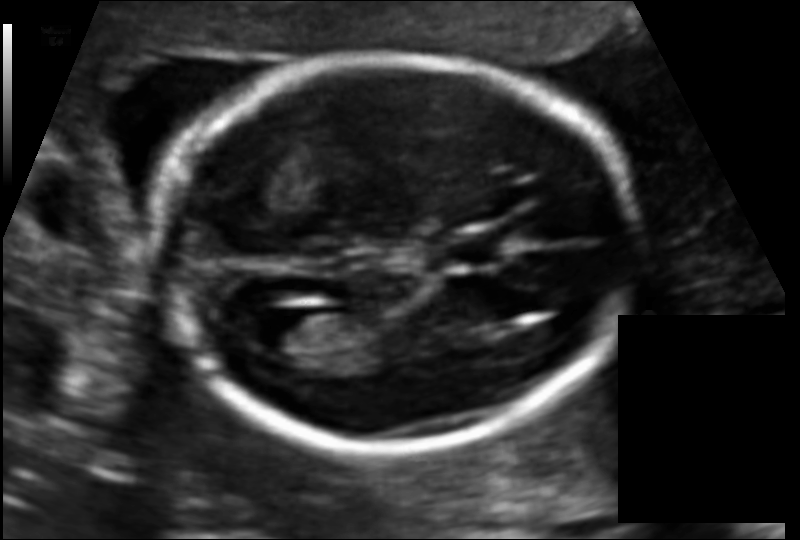
From this fetal ultrasound, estimate the head circumference (image width 87.1 mm).

Head circumference: 157.7 mm.